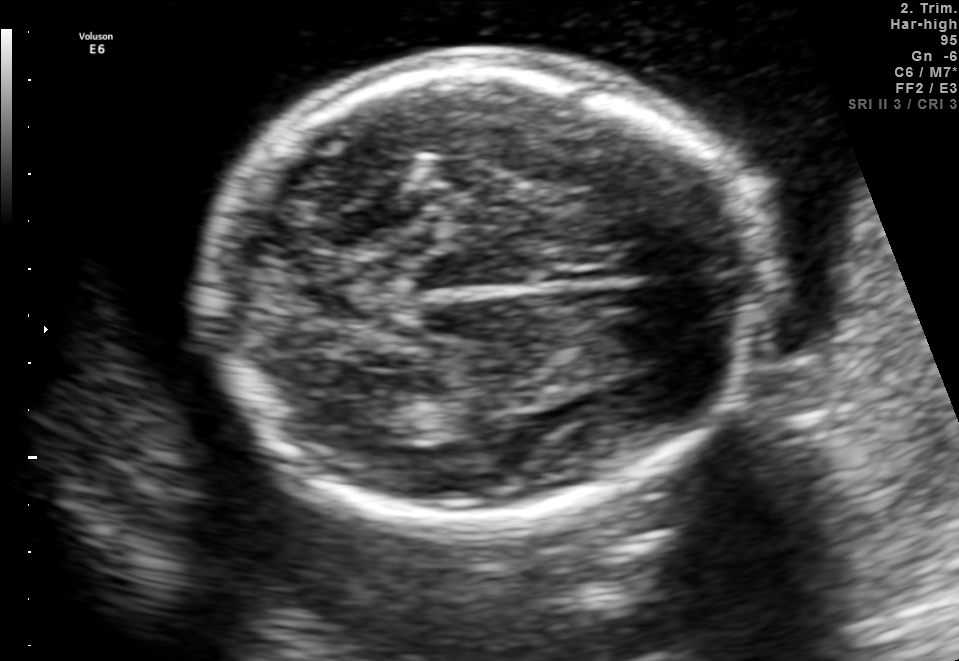
In this fetal brain, trans-thalamic plane, give bounding boxes for the head outline, cavum septum pellucidum (CSP), and lateral ventricle (LV), where visible.

Head: [204,59,771,520]